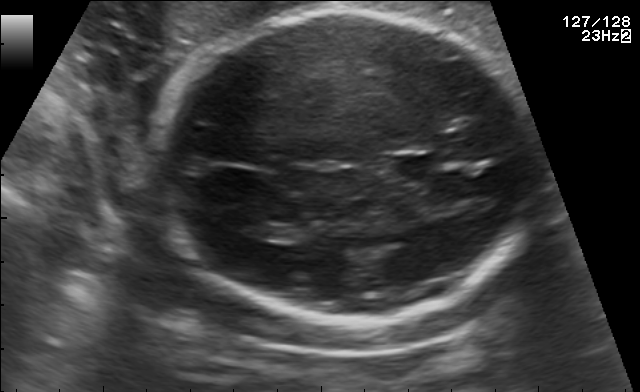
Fetal brain, trans-thalamic plane. Where is the fetal head?

Head bounding box: [157,12,543,325]